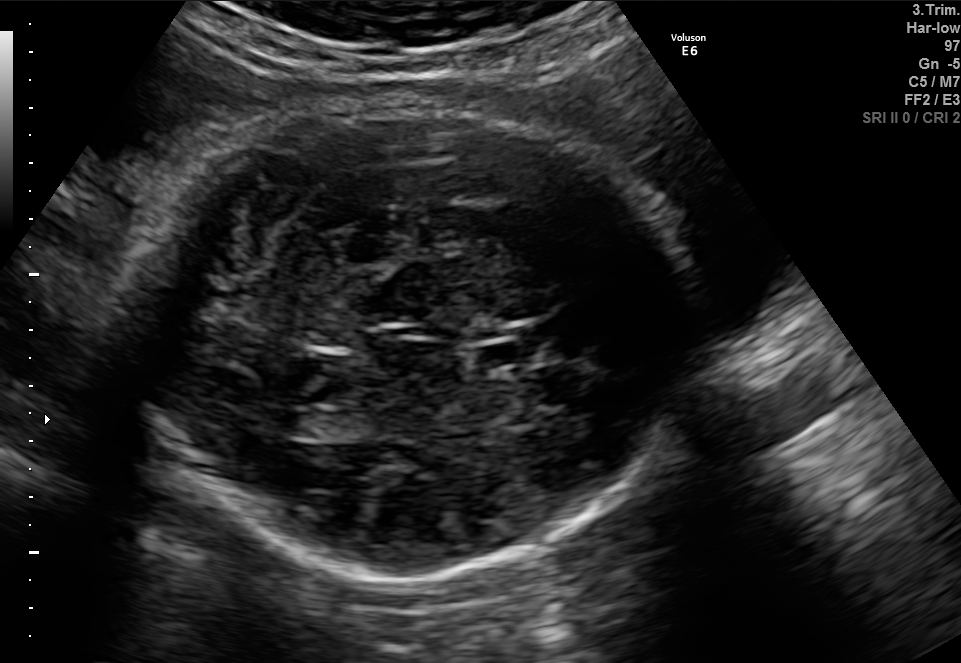
Fetal brain, trans-ventricular plane. Locate the lateral ventricle.

Lateral ventricle: [262,409,310,436]